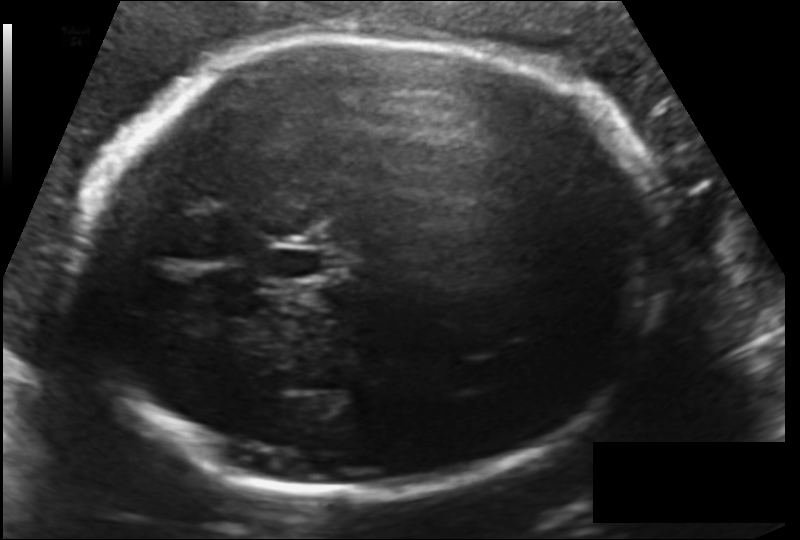
Fetal head ultrasound. Image width: 122.1 mm. Where is the cavum septum pellucidum?

CSP bounding box: [265,244,330,282]